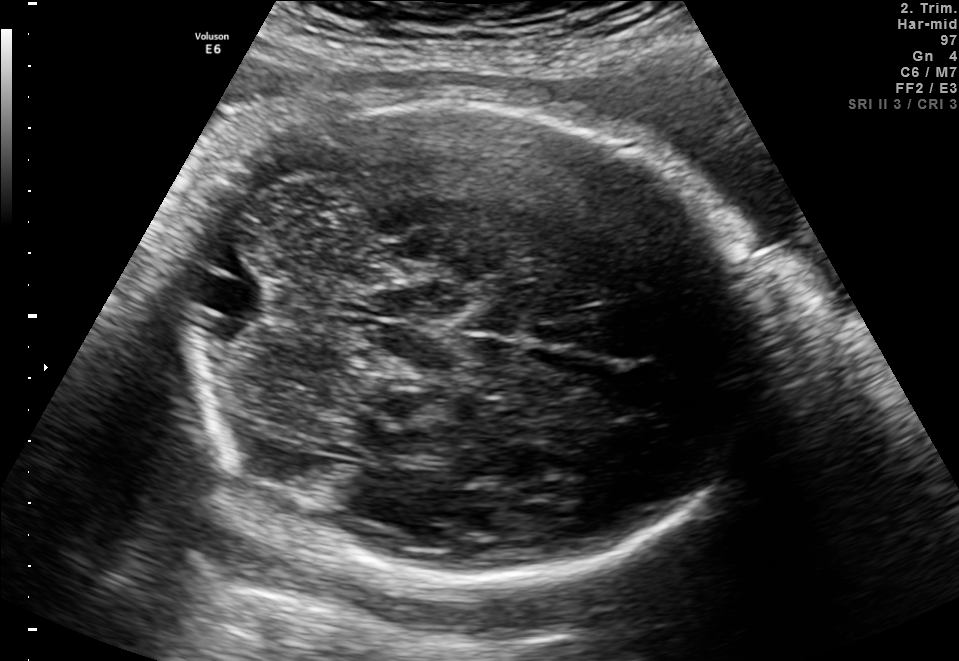
In this fetal brain, trans-cerebellum plane, give the bounding box of the fetal head.

[167,98,762,575]